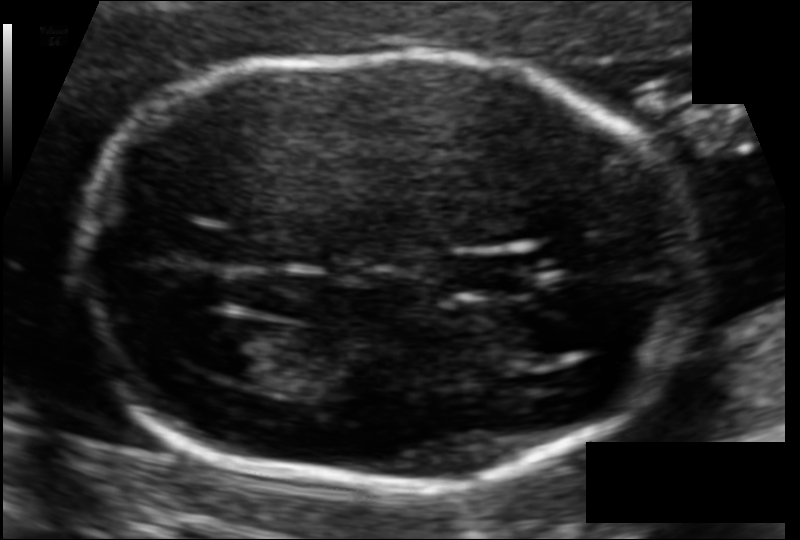
In this fetal head ultrasound, give the bounding box of the lateral ventricle. Image width: 73.9 mm.

[197,311,296,388]